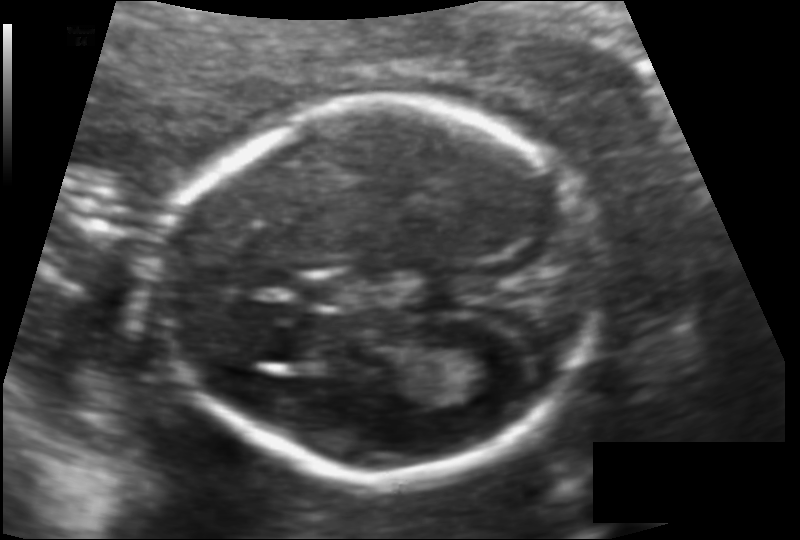
From this fetal ultrasound, estimate the head circumference (image width 90.5 mm).

Head circumference: 149.1 mm.